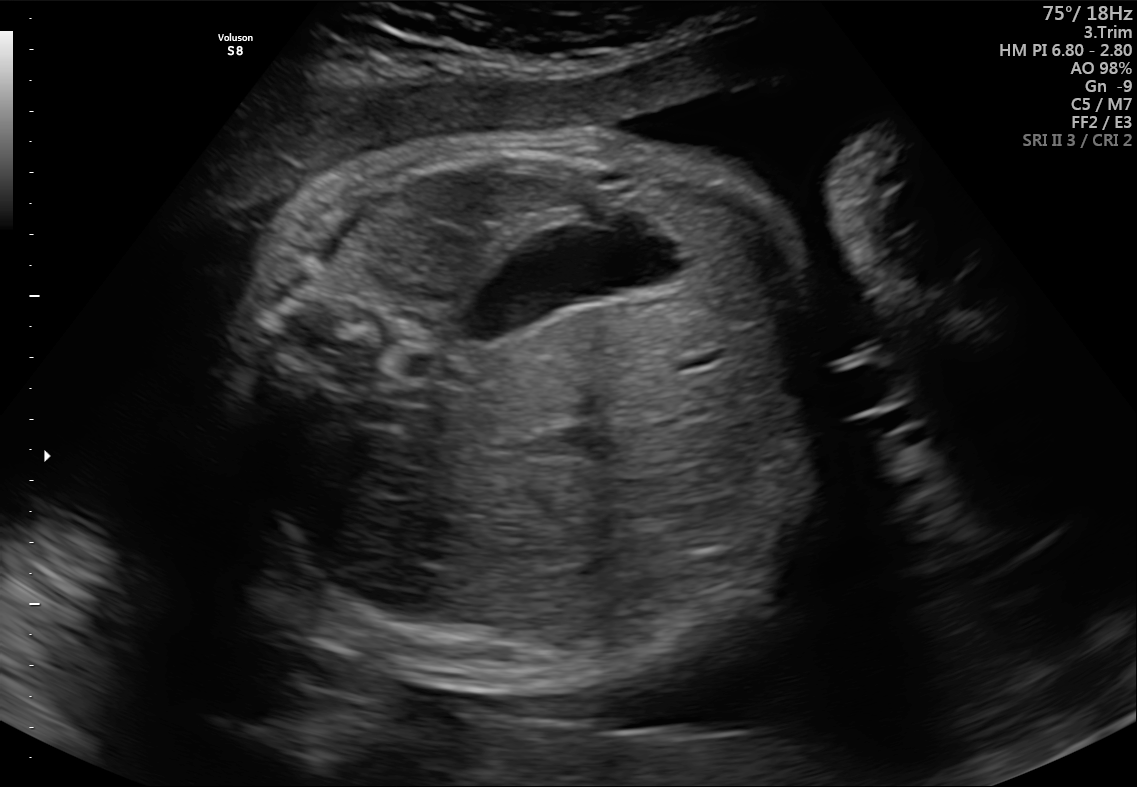
Classify this ultrasound image as one of these — fetal abdomen, fetal brain, fetal femur, fetal thorax, maternal cervix, or other. If it's fetal brain and one of the three standard brain planes (trans-thalamic, trans-cerebellum, trans-ventricular), name which.

Fetal abdomen